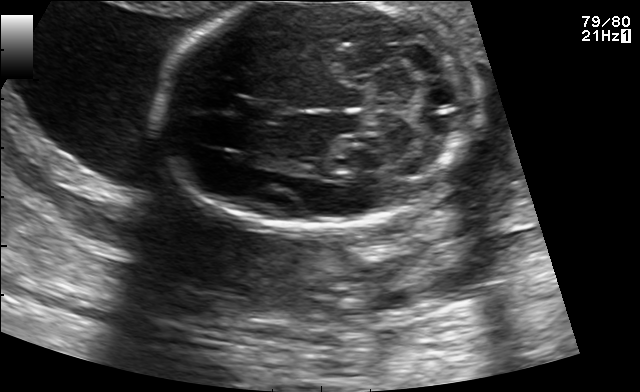
Fetal brain, trans-cerebellum plane. Locate the cavum septum pellucidum.

CSP: [236,97,287,125]